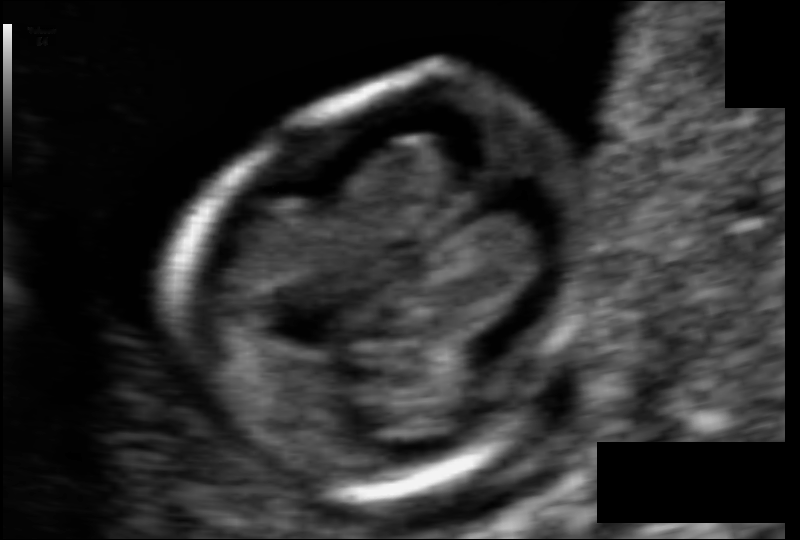
From this fetal ultrasound, estimate the head circumference (image width 44.1 mm).

Head circumference: 73.0 mm.